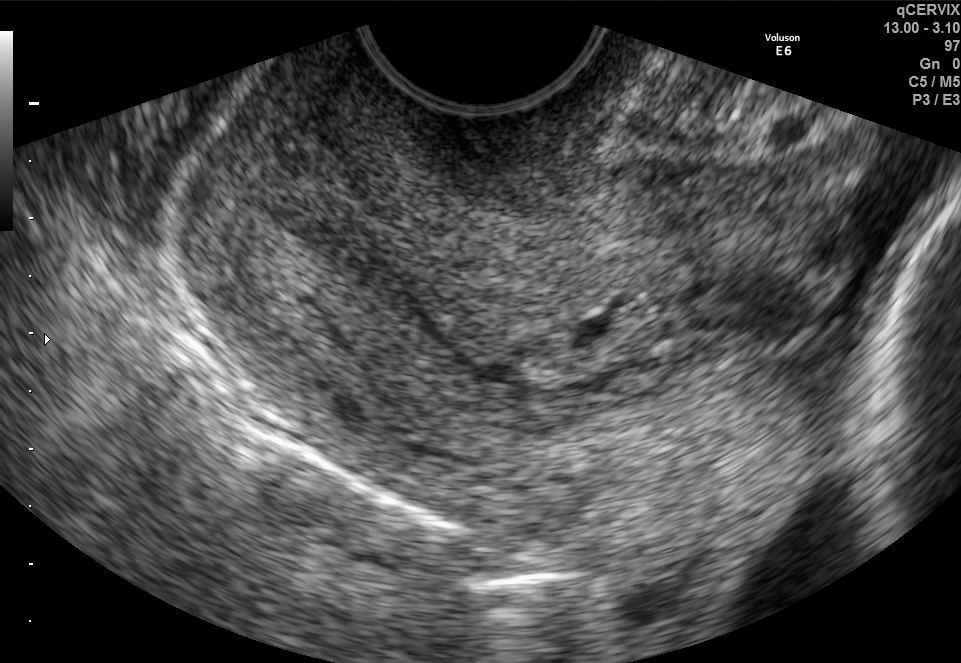
Identify the standard plane in this ultrasound image: fetal abdomen, fetal brain, fetal femur, fetal thorax, maternal cervix, or other. If it's fetal brain and one of the three standard brain planes (trans-thalamic, trans-cerebellum, trans-ventricular), name which.

Maternal cervix